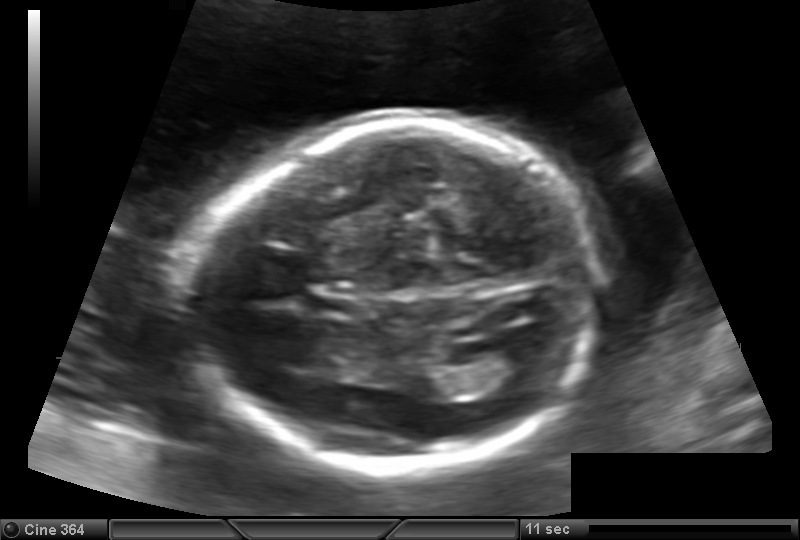
Fetal head ultrasound. Image width: 115.2 mm. Where is the lateral ventricle?

Lateral ventricle bounding box: [472,338,544,394]